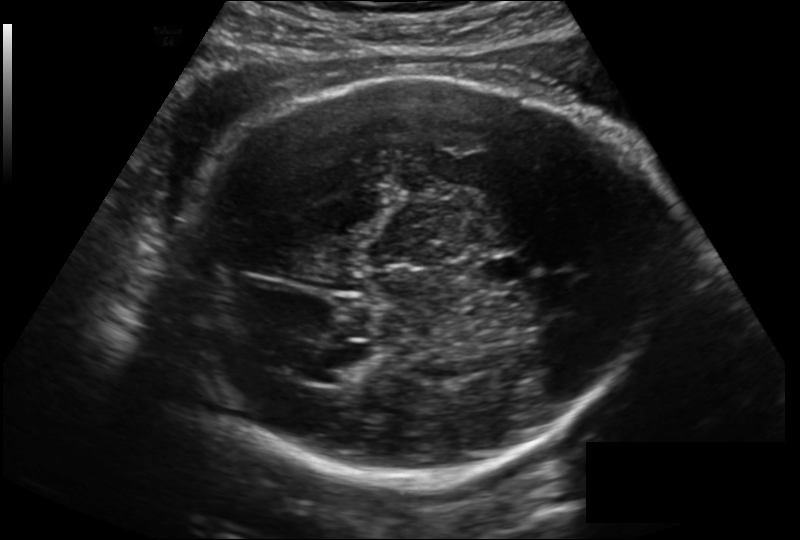
From this fetal ultrasound, estimate the head circumference (image width 159.3 mm).

Head circumference: 281.7 mm.